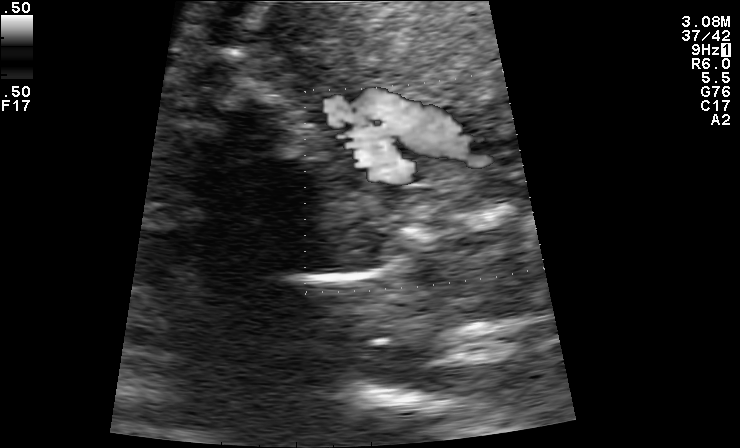
Which standard ultrasound plane is shown: fetal abdomen, fetal brain, fetal femur, fetal thorax, maternal cervix, or other? If it's fetal brain and one of the three standard brain planes (trans-thalamic, trans-cerebellum, trans-ventricular), name which.

Other